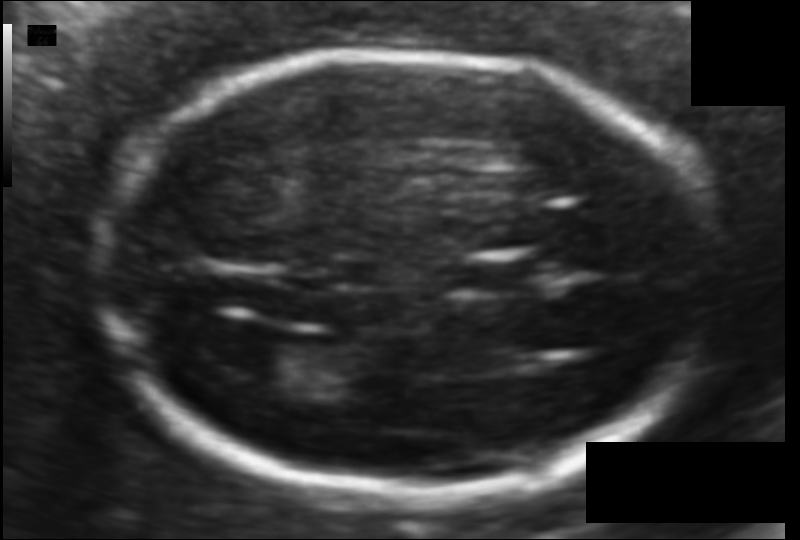
Fetal head ultrasound. Image width: 75.4 mm. Give [x1,y1,x2,y2] bounding boxes for each visible structure among: fetal head, CSP, LV.

Head: [103,52,713,499]
CSP: [470,256,541,294]
Lateral ventricle: [222,337,312,390]